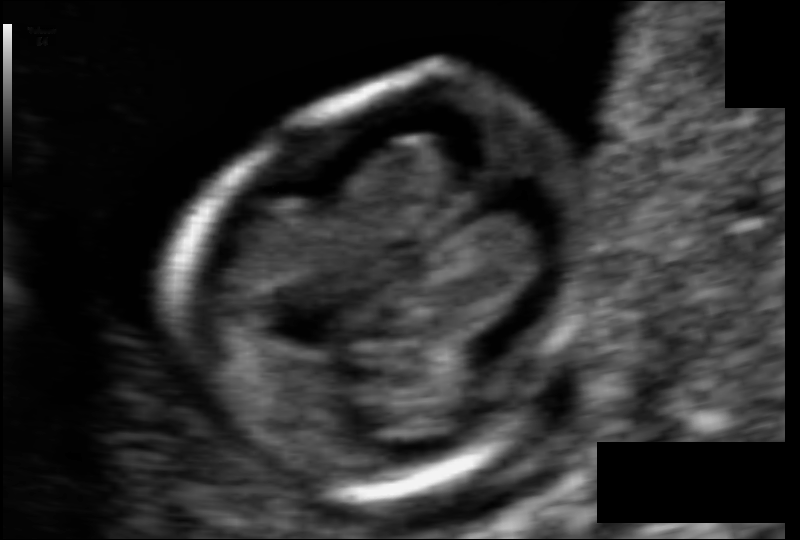
Fetal head ultrasound. Image width: 44.1 mm. Locate the fetal head.

Head: [180,79,601,490]